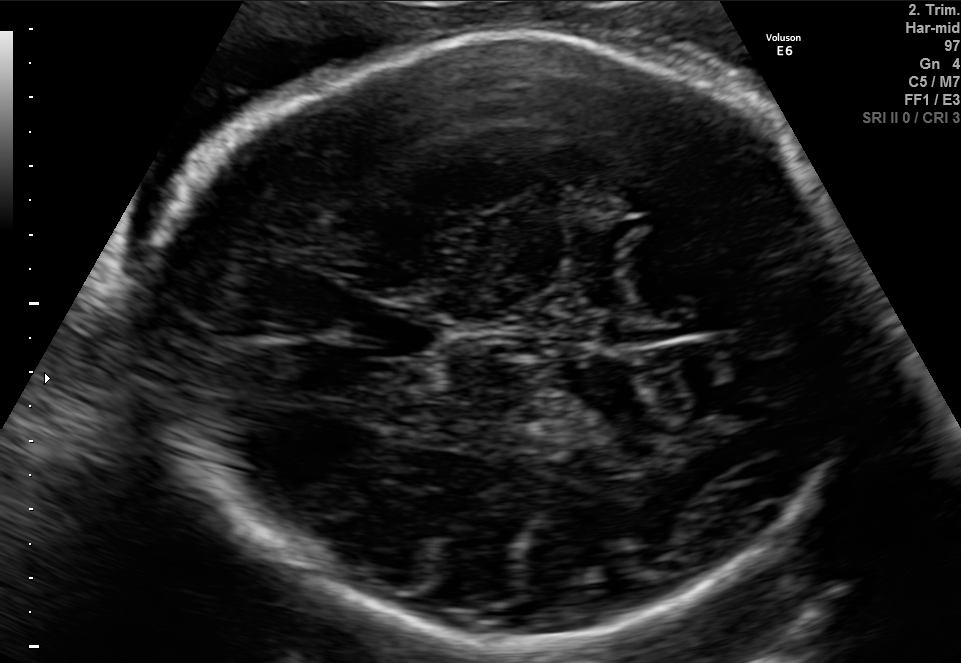
Which standard ultrasound plane is shown: fetal abdomen, fetal brain, fetal femur, fetal thorax, maternal cervix, or other? If it's fetal brain and one of the three standard brain planes (trans-thalamic, trans-cerebellum, trans-ventricular), name which.

Fetal brain (trans-thalamic plane)